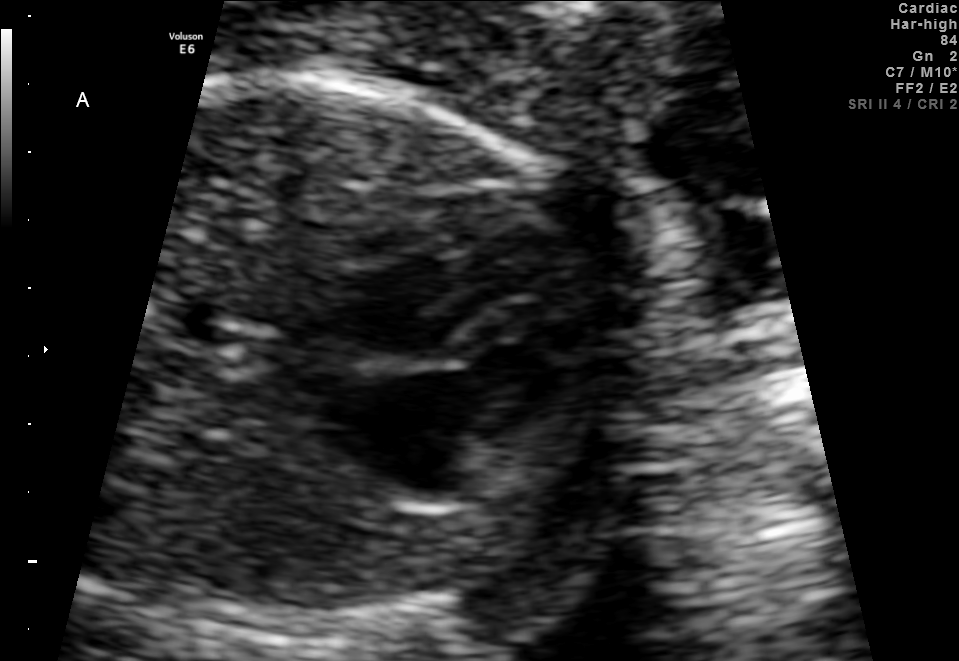
Identify the standard plane in this ultrasound image: fetal abdomen, fetal brain, fetal femur, fetal thorax, maternal cervix, or other. If it's fetal brain and one of the three standard brain planes (trans-thalamic, trans-cerebellum, trans-ventricular), name which.

Fetal thorax